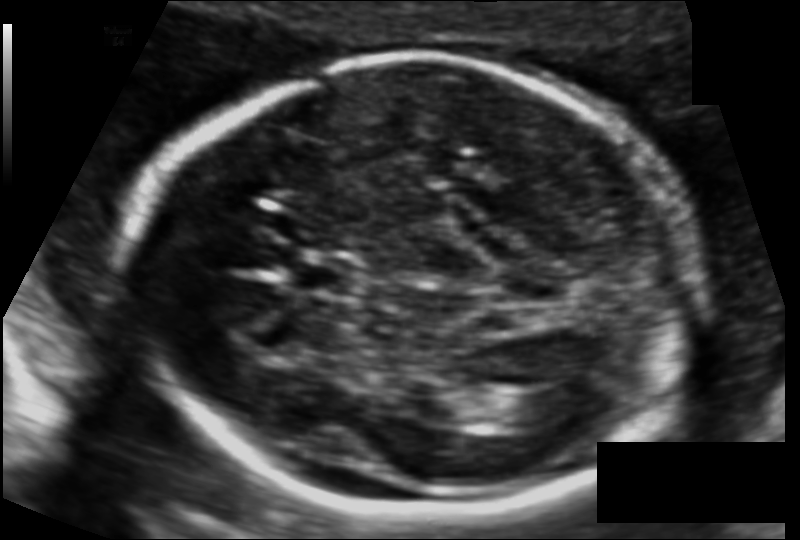
Estimate the fetal head circumference from this 2D ultrasound.

Head circumference: 184.1 mm (image width 89.5 mm).